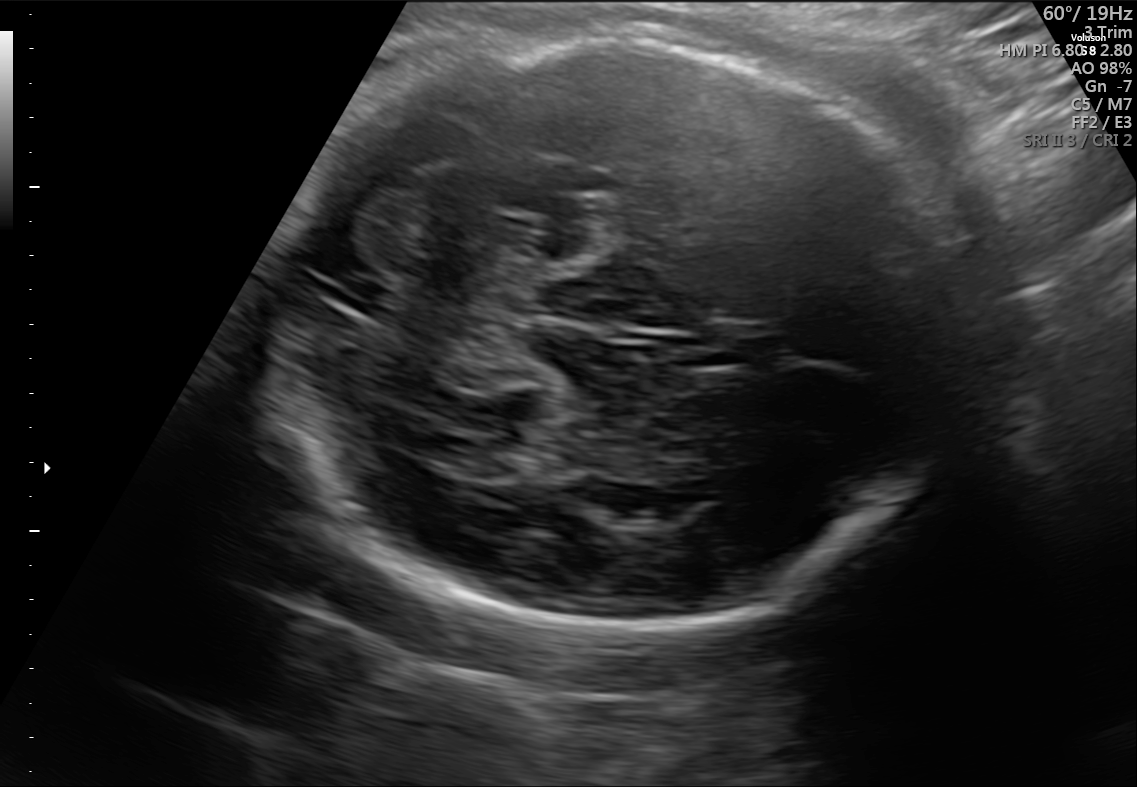
This is a 2D ultrasound frame. Does it show fetal abdomen, fetal brain, fetal femur, fetal thorax, maternal cervix, or other? If it's fetal brain and one of the three standard brain planes (trans-thalamic, trans-cerebellum, trans-ventricular), name which.

Fetal brain (trans-cerebellum plane)